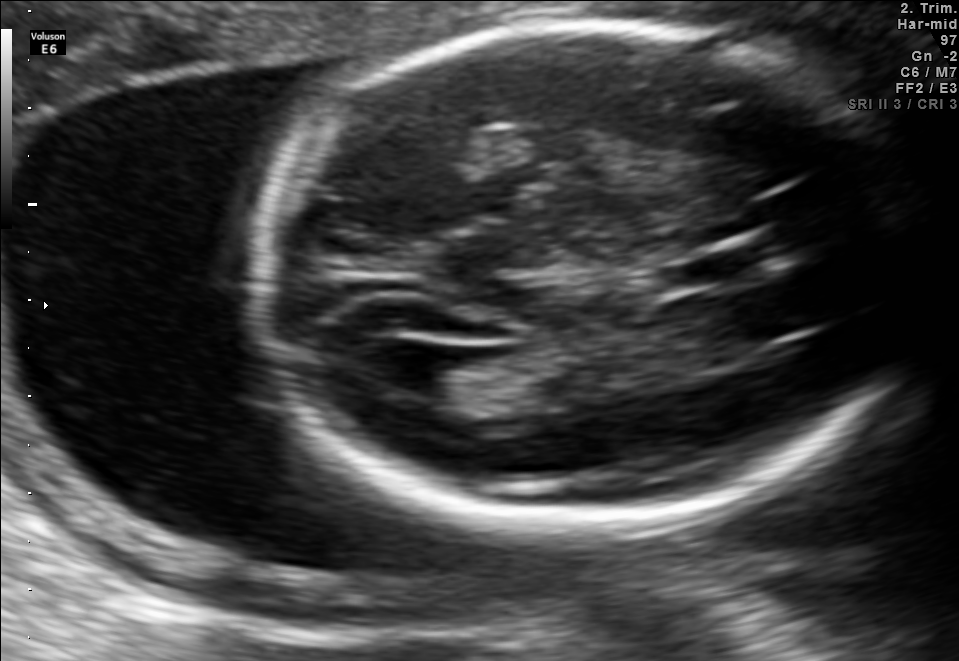
Identify the standard plane in this ultrasound image: fetal abdomen, fetal brain, fetal femur, fetal thorax, maternal cervix, or other. If it's fetal brain and one of the three standard brain planes (trans-thalamic, trans-cerebellum, trans-ventricular), name which.

Fetal brain (trans-ventricular plane)